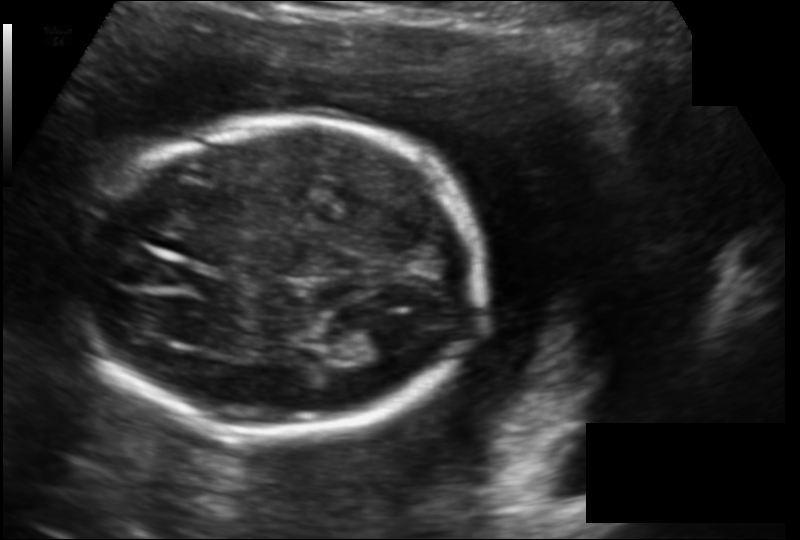
Fetal head ultrasound. Image width: 113.3 mm. Where is the fetal head?

Head bounding box: [75,119,481,434]